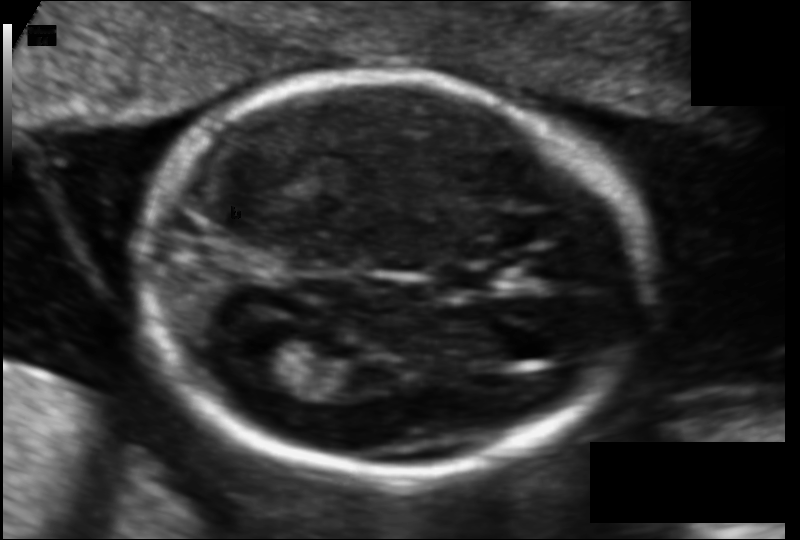
Fetal head ultrasound. Image width: 83.2 mm. Locate the cavum septum pellucidum.

CSP: [434,265,501,292]